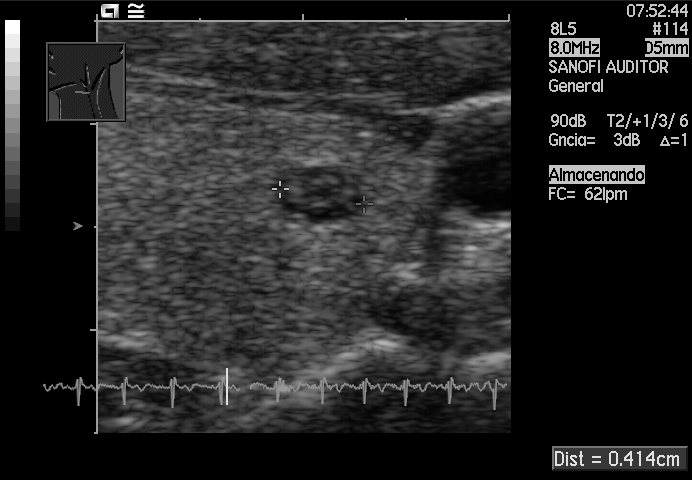
Identify the standard plane in this ultrasound image: fetal abdomen, fetal brain, fetal femur, fetal thorax, maternal cervix, or other. If it's fetal brain and one of the three standard brain planes (trans-thalamic, trans-cerebellum, trans-ventricular), name which.

Other